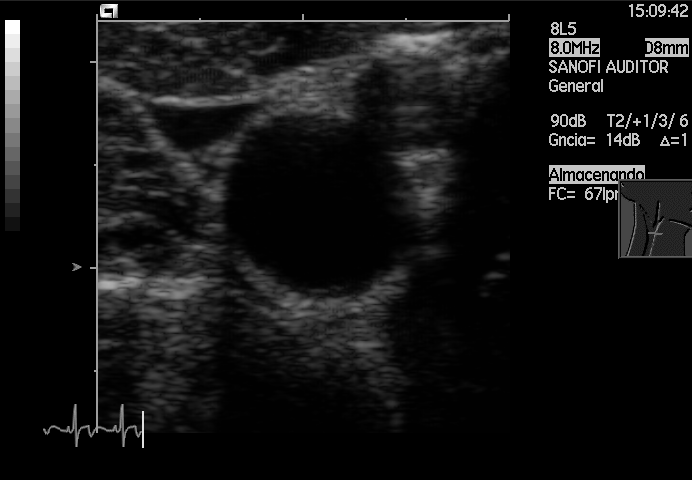
Identify the standard plane in this ultrasound image: fetal abdomen, fetal brain, fetal femur, fetal thorax, maternal cervix, or other. If it's fetal brain and one of the three standard brain planes (trans-thalamic, trans-cerebellum, trans-ventricular), name which.

Other